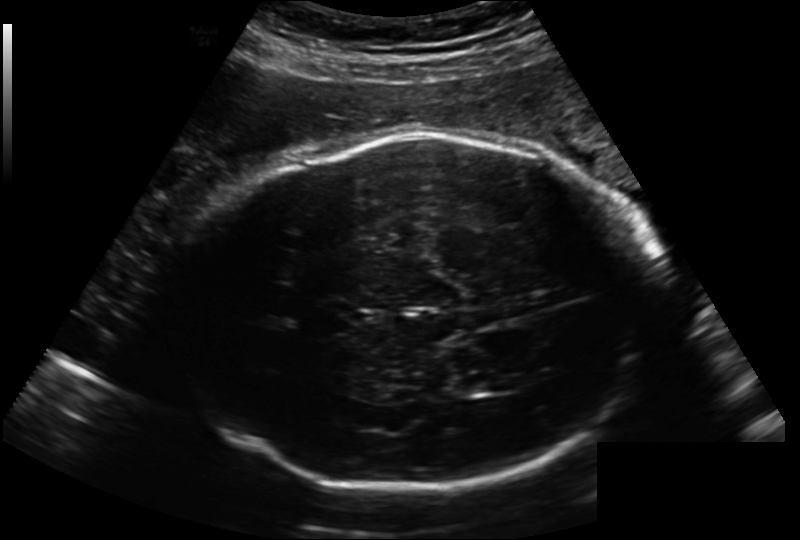
From this fetal ultrasound, estimate the head circumference (image width 177.3 mm).

Head circumference: 299.8 mm.